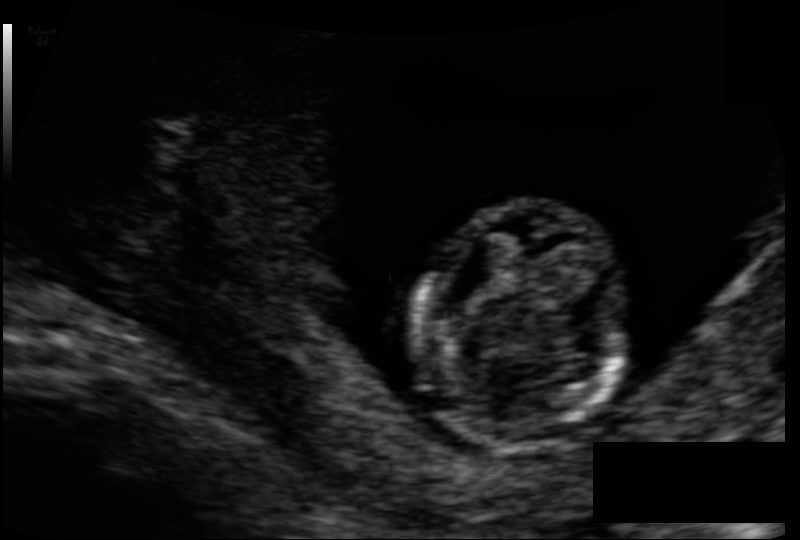
From this fetal ultrasound, estimate the head circumference (image width 76.4 mm).

Head circumference: 72.5 mm.